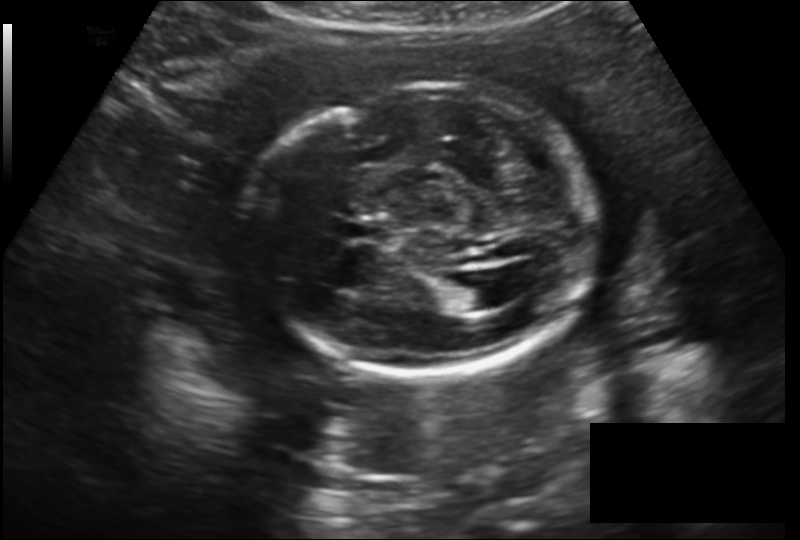
In this fetal head ultrasound, give the bounding box of the fetal head. Image width: 145.7 mm.

[246,85,596,373]